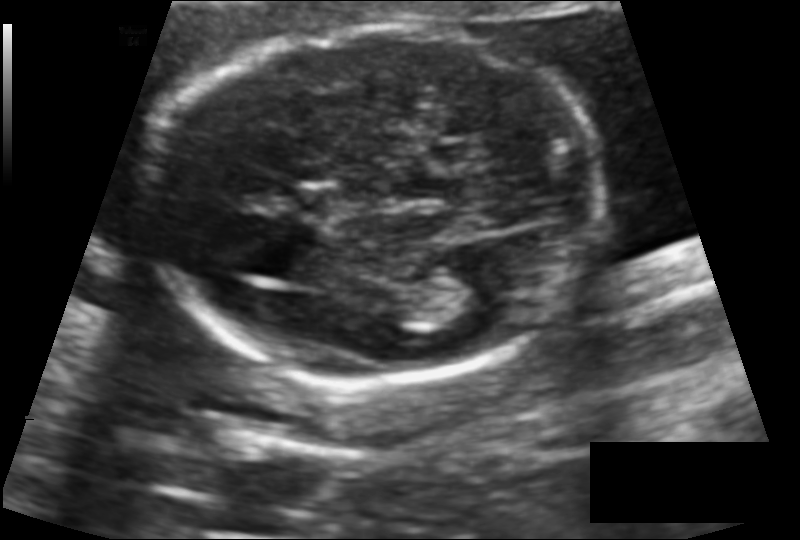
From this fetal ultrasound, estimate the head circumference (image width 94.4 mm).

Head circumference: 156.9 mm.